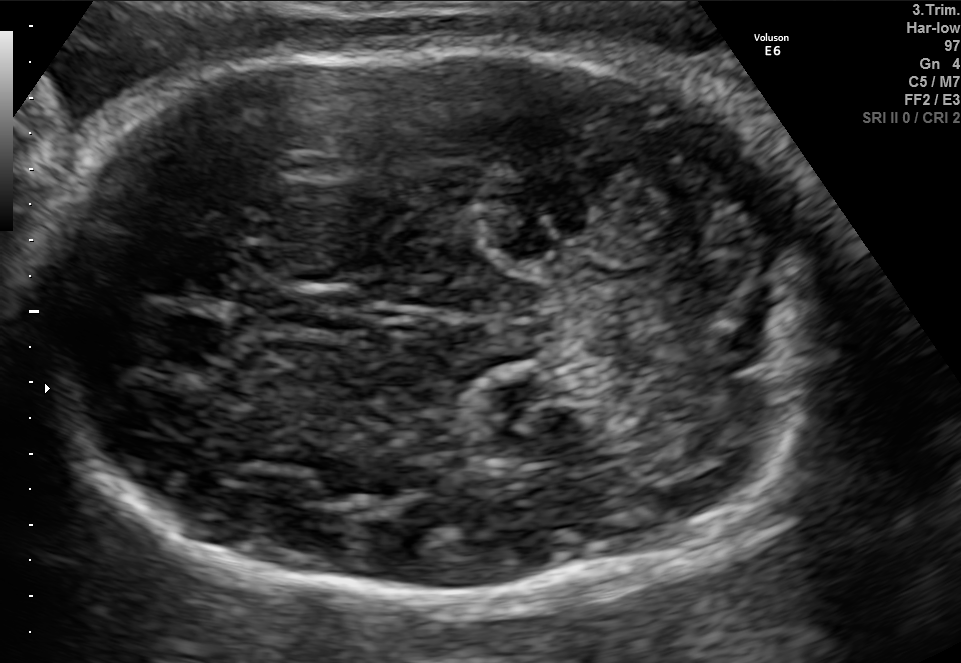
Fetal brain, trans-cerebellum plane. Give [x1,y1,x2,y2] bounding boxes for each visible structure among: fetal head, CSP, LV.

Head: [31,44,812,597]